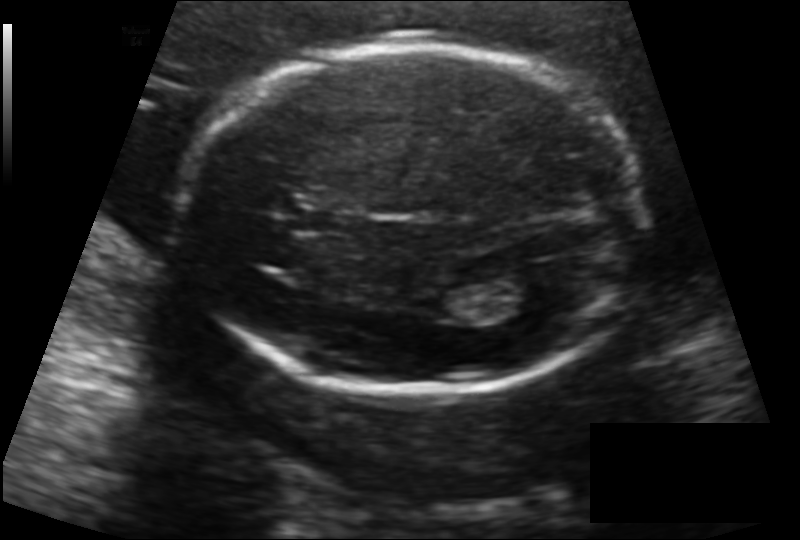
In this fetal head ultrasound, give the bounding box of the lateral ventricle. Image width: 113.3 mm.

[489,268,558,320]